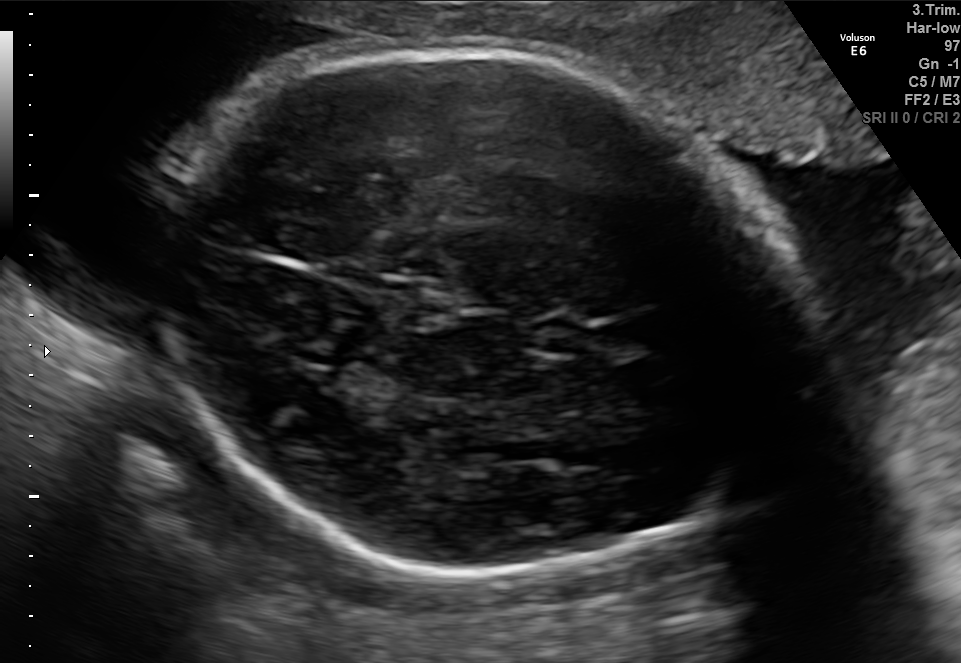
Identify the standard plane in this ultrasound image: fetal abdomen, fetal brain, fetal femur, fetal thorax, maternal cervix, or other. If it's fetal brain and one of the three standard brain planes (trans-thalamic, trans-cerebellum, trans-ventricular), name which.

Fetal brain (trans-thalamic plane)